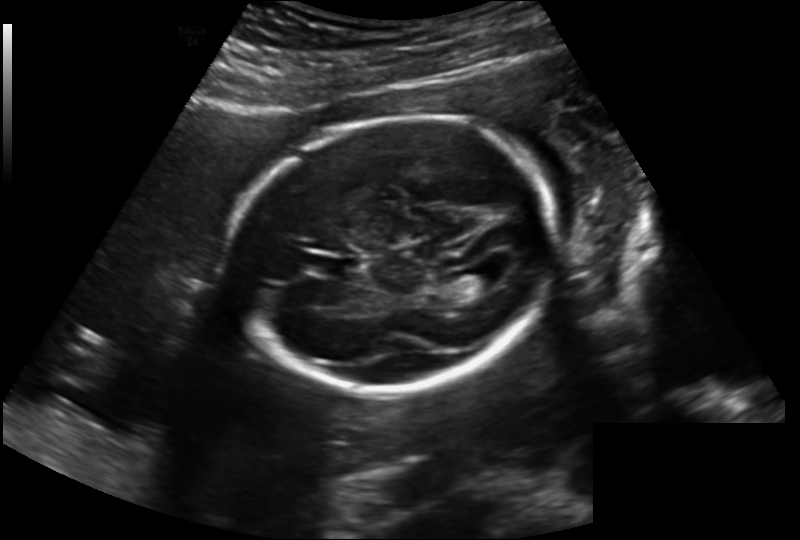
Fetal head ultrasound. Image width: 161.6 mm. Where is the lateral ventricle?

Lateral ventricle bounding box: [450,257,502,303]